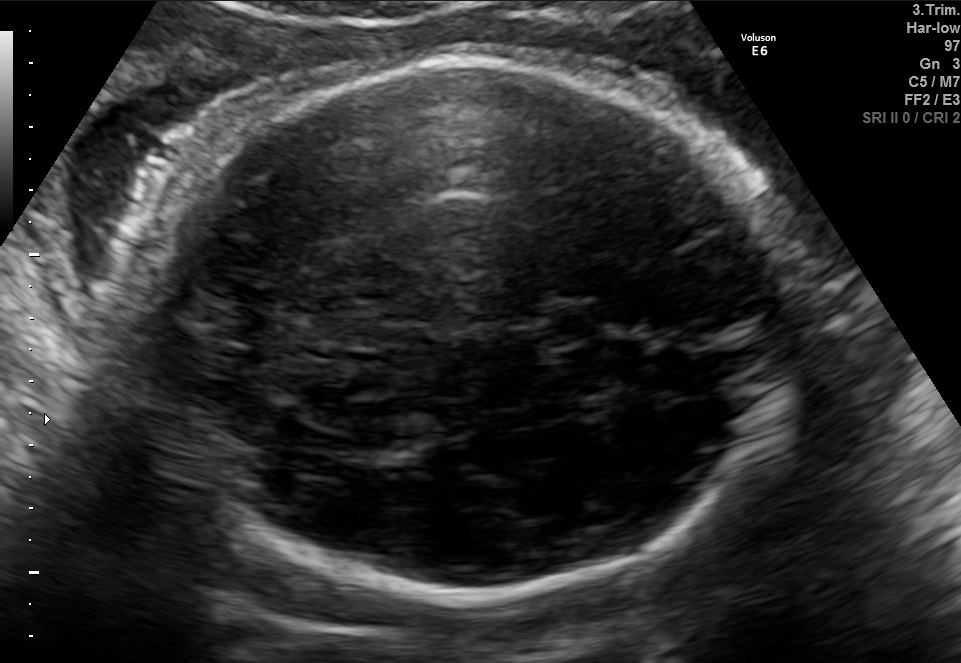
Fetal brain, trans-thalamic plane. Where is the cavum septum pellucidum?

CSP bounding box: [539,296,616,350]